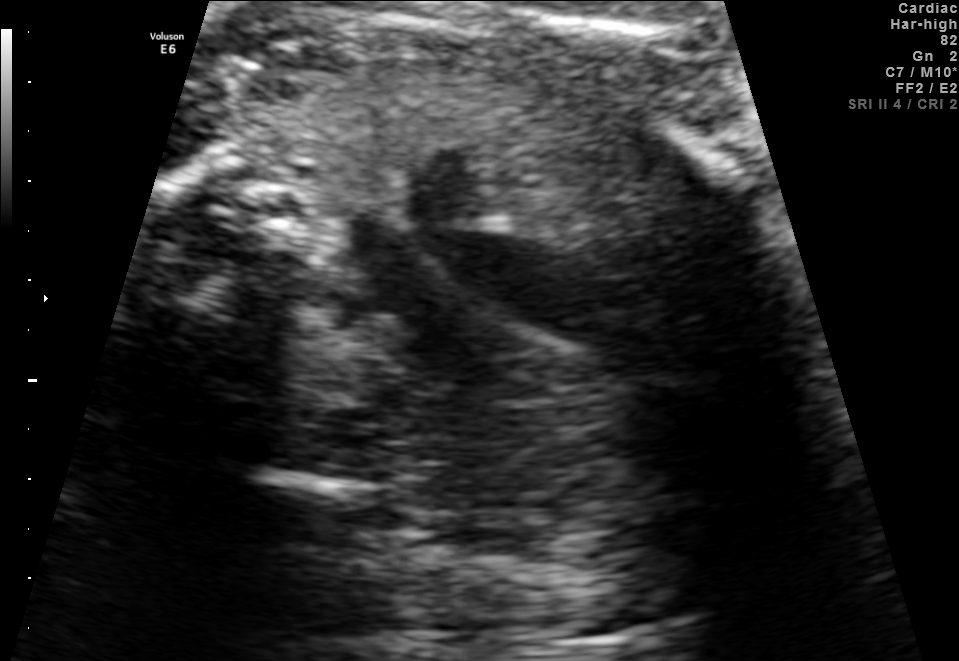
This is a 2D ultrasound frame. Does it show fetal abdomen, fetal brain, fetal femur, fetal thorax, maternal cervix, or other? If it's fetal brain and one of the three standard brain planes (trans-thalamic, trans-cerebellum, trans-ventricular), name which.

Other